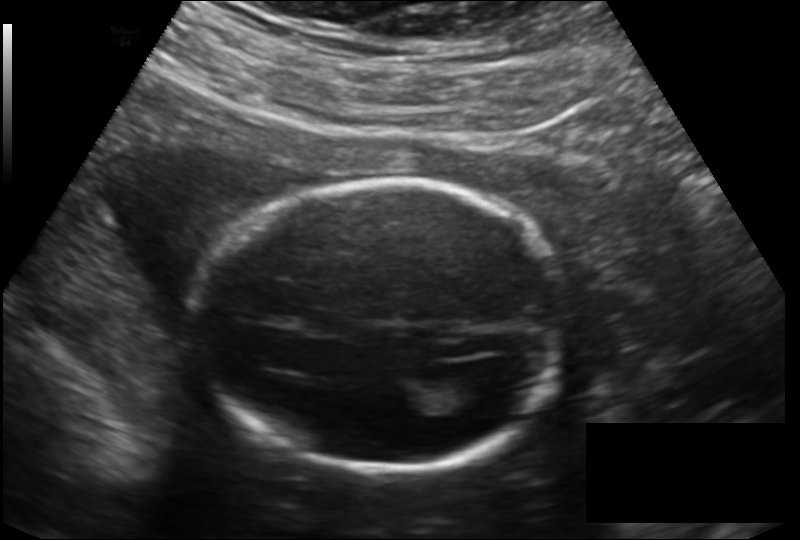
Fetal head ultrasound. Image width: 133.1 mm. Locate the fetal head and, if visible, the cavum septum pellucidum (CSP) and lateral ventricle (LV). Give bounding boxes as [x1,y1,x2,y2].

Head: [200,181,565,473]
Lateral ventricle: [434,370,502,418]